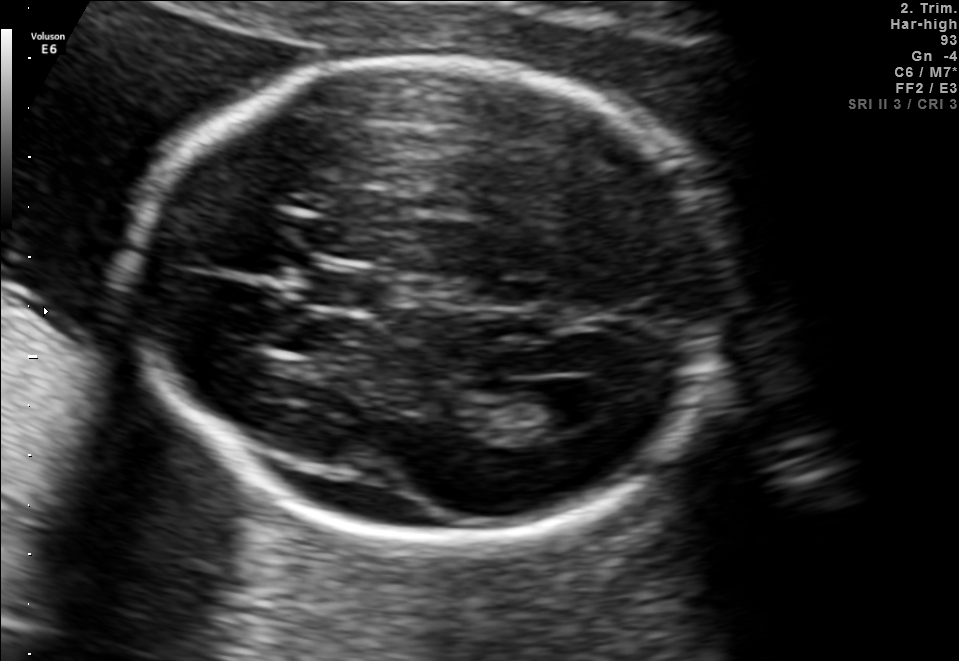
Fetal brain, trans-ventricular plane. Where is the lateral ventricle?

Lateral ventricle bounding box: [542,376,621,430]